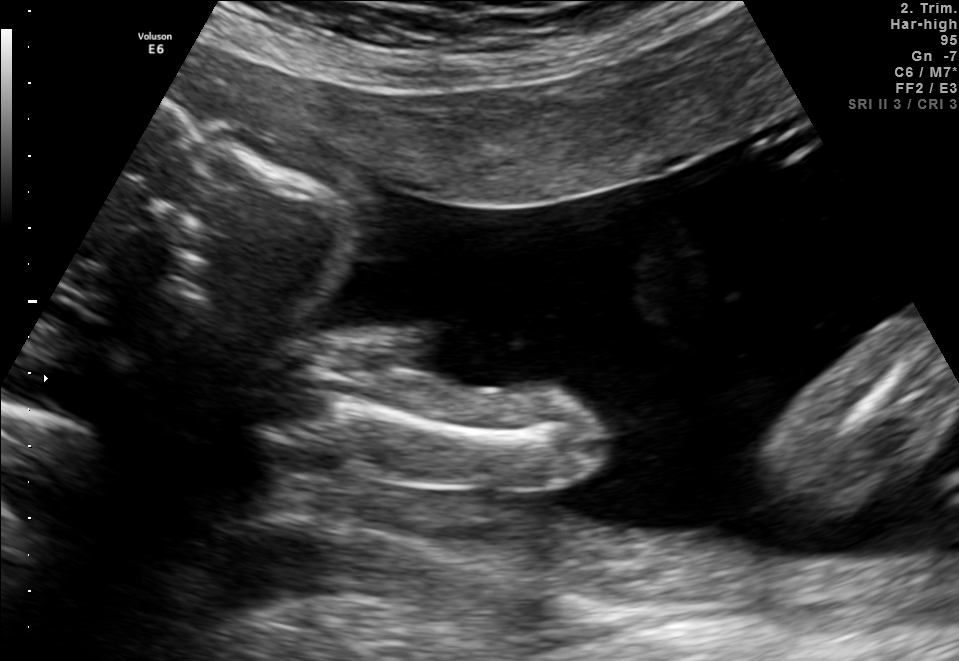
Classify this ultrasound image as one of these — fetal abdomen, fetal brain, fetal femur, fetal thorax, maternal cervix, or other. If it's fetal brain and one of the three standard brain planes (trans-thalamic, trans-cerebellum, trans-ventricular), name which.

Fetal femur